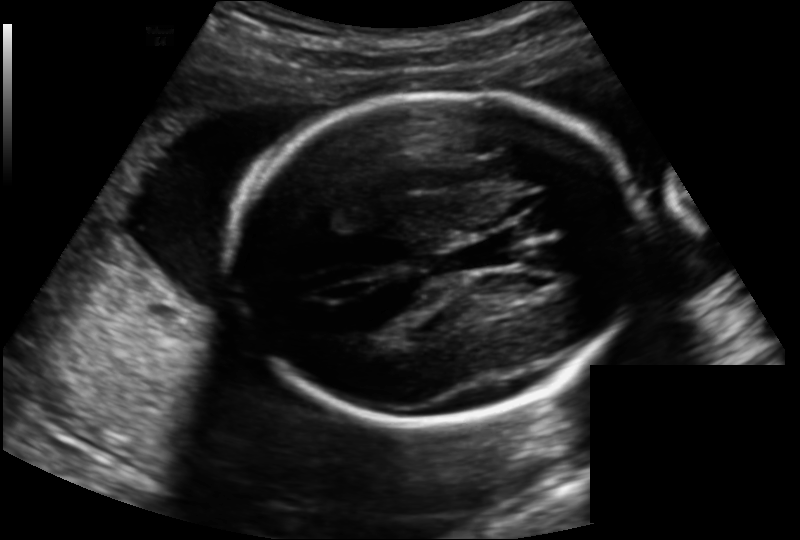
Estimate the fetal head circumference from this 2D ultrasound. Image width: 130.7 mm.

Head circumference: 196.5 mm.